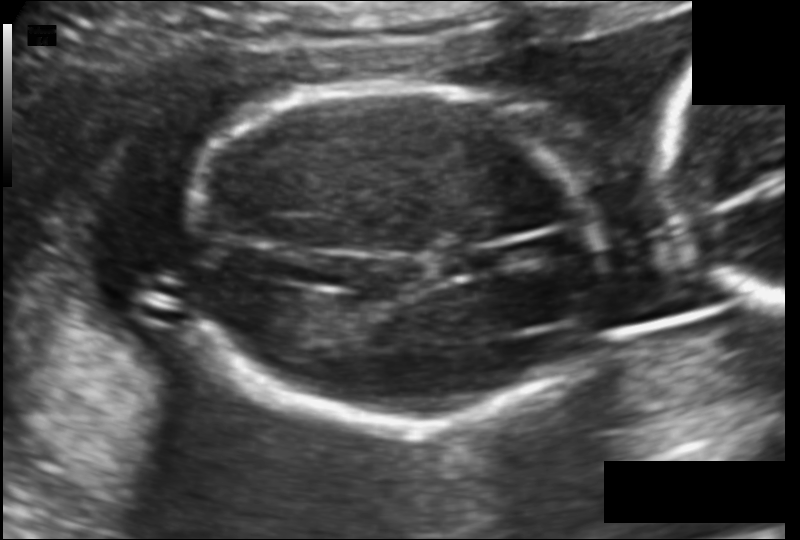
In this fetal head ultrasound, give the bounding box of the fetal head. Image width: 94.3 mm.

[183,83,601,425]